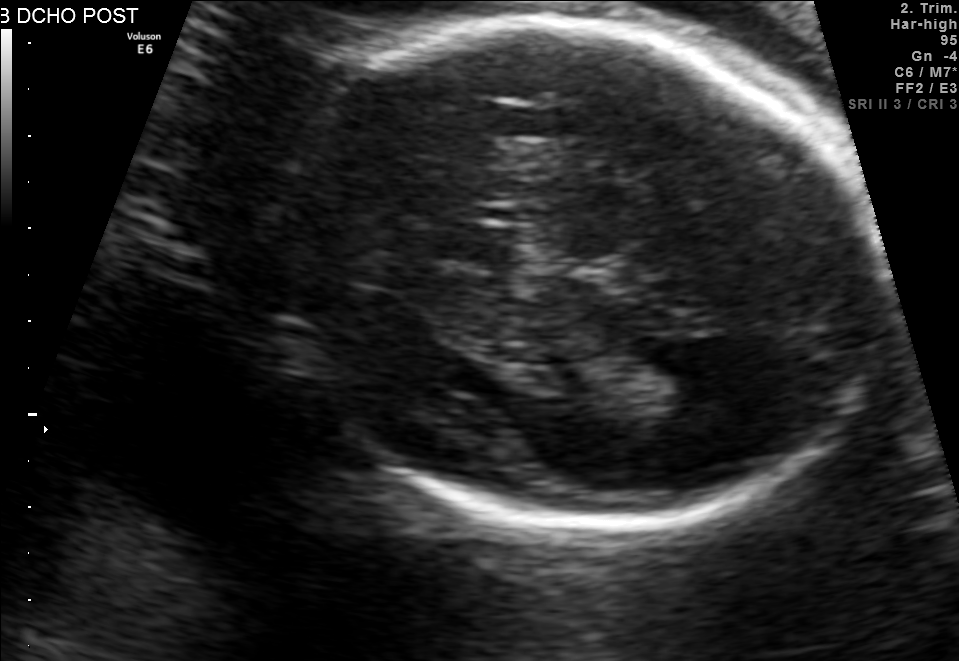
Identify the standard plane in this ultrasound image: fetal abdomen, fetal brain, fetal femur, fetal thorax, maternal cervix, or other. If it's fetal brain and one of the three standard brain planes (trans-thalamic, trans-cerebellum, trans-ventricular), name which.

Fetal brain (trans-thalamic plane)